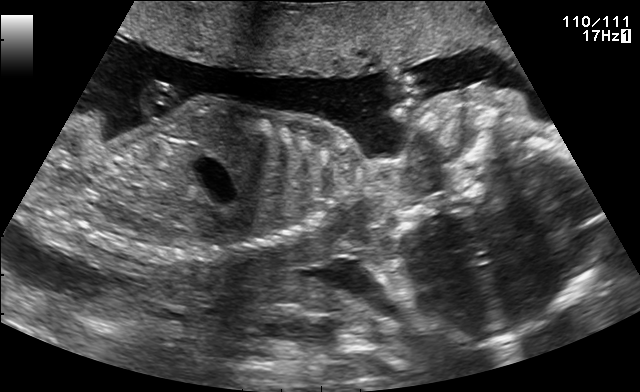
Which standard ultrasound plane is shown: fetal abdomen, fetal brain, fetal femur, fetal thorax, maternal cervix, or other? If it's fetal brain and one of the three standard brain planes (trans-thalamic, trans-cerebellum, trans-ventricular), name which.

Other